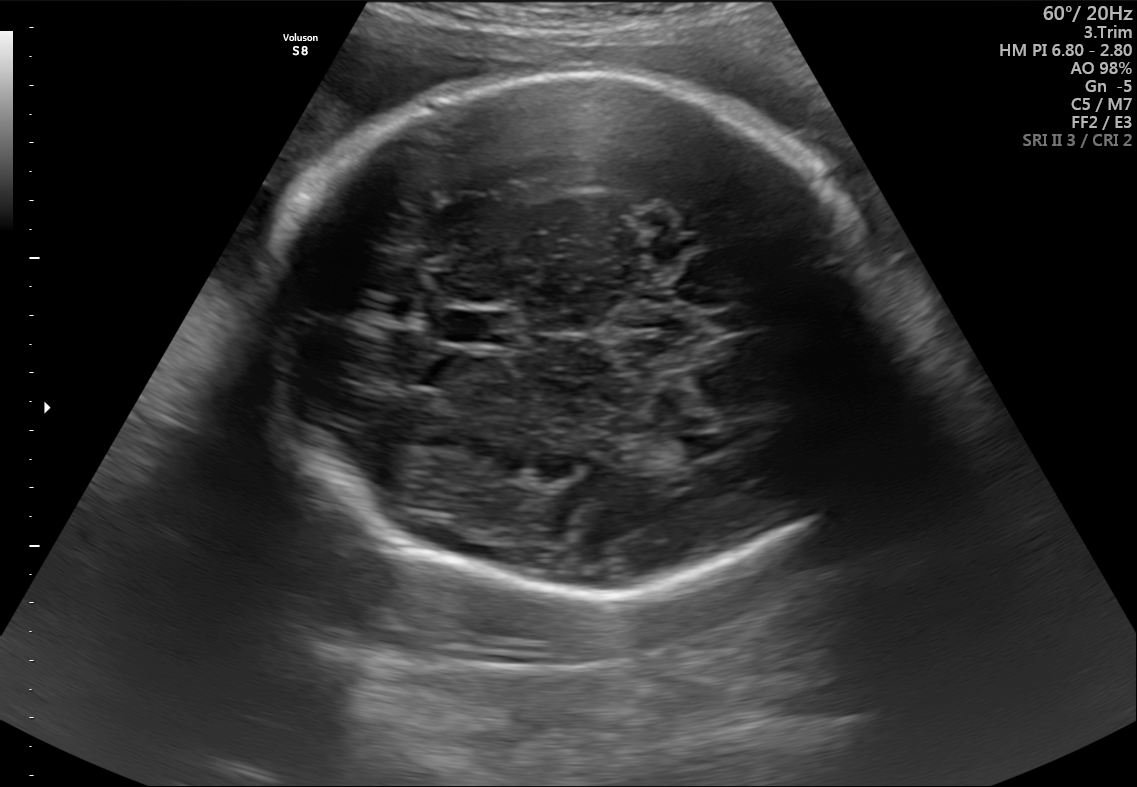
In this fetal brain, trans-thalamic plane, give the bounding box of the fetal head.

[269,71,903,599]